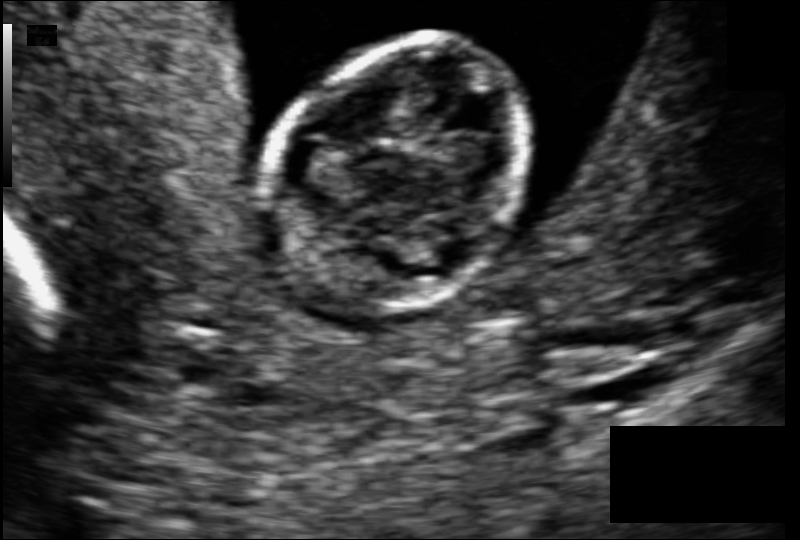
In this fetal head ultrasound, give the bounding box of the fetal head. Image width: 63.6 mm.

[266,41,532,315]